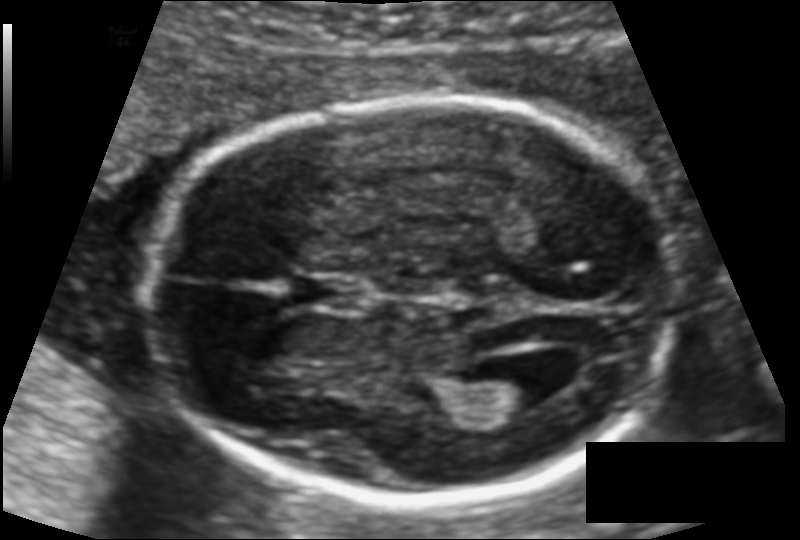
In this fetal head ultrasound, give the bounding box of the cavum septum pellucidum. Image width: 90.3 mm.

[292,275,364,310]